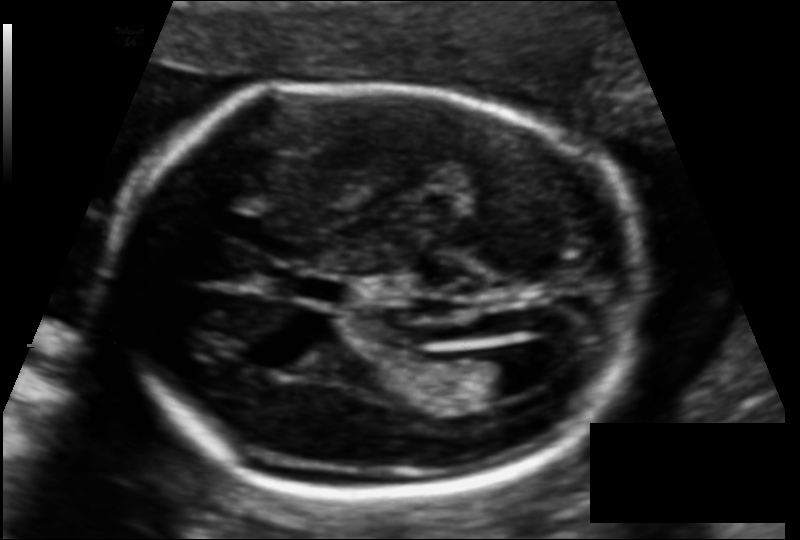
What is the fetal head circumference? Image width is 92.4 mm.

177.0 mm